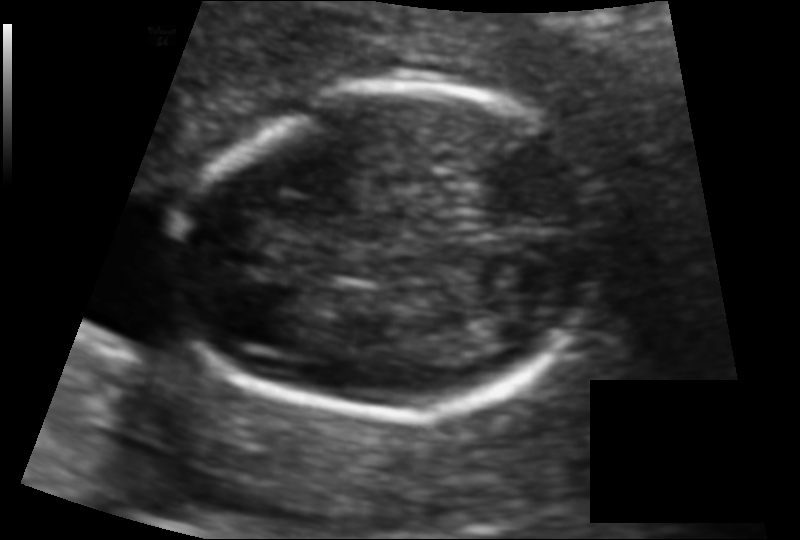
Estimate the fetal head circumference from this 2D ultrasound. Image width: 76.2 mm.

Head circumference: 119.8 mm.